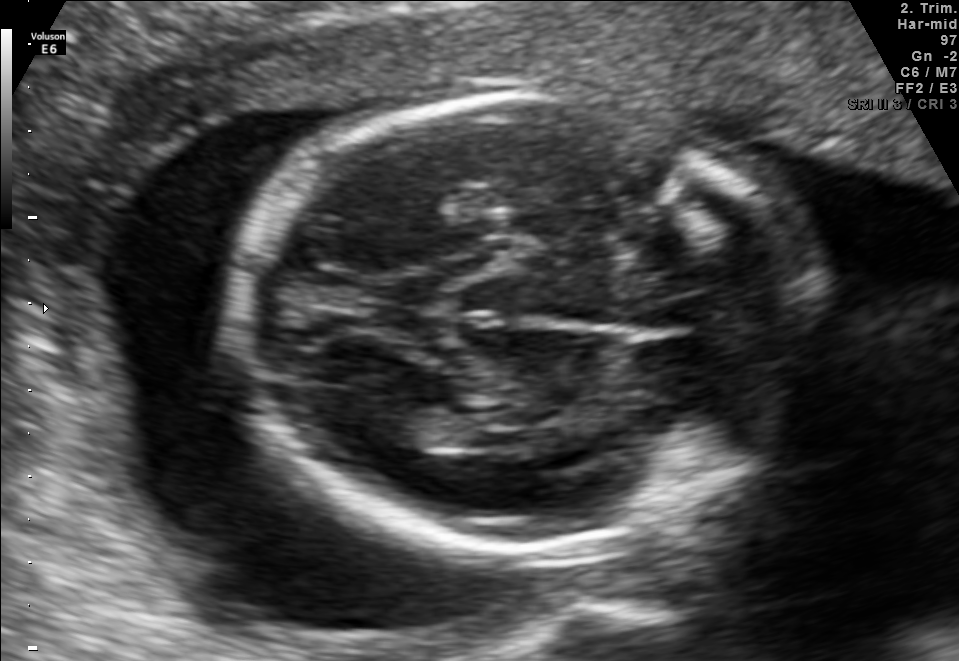
In this fetal brain, trans-thalamic plane, give the bounding box of the lateral ventricle.

[358,392,457,453]